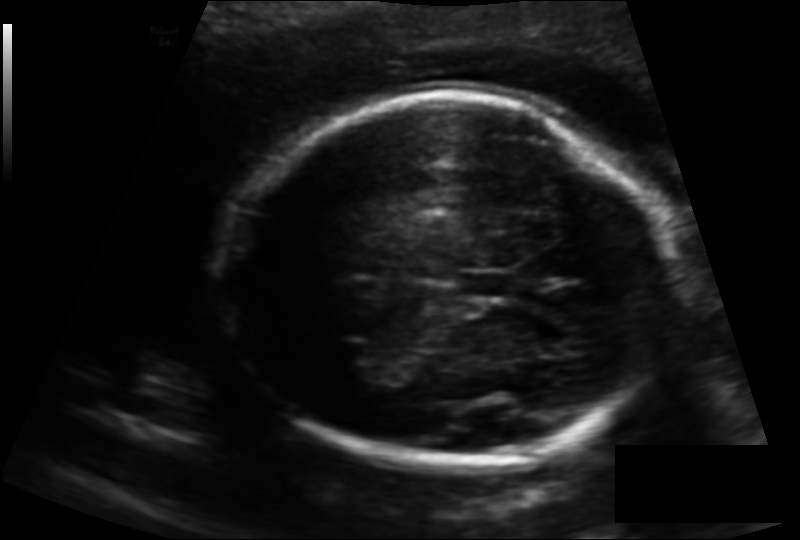
In this fetal head ultrasound, give bounding boxes for the head outline, cavum septum pellucidum (CSP), and lateral ventricle (LV), where visible. Image width: 112.7 mm.

Head: [224,95,677,465]
CSP: [461,270,515,299]
Lateral ventricle: [325,340,387,383]